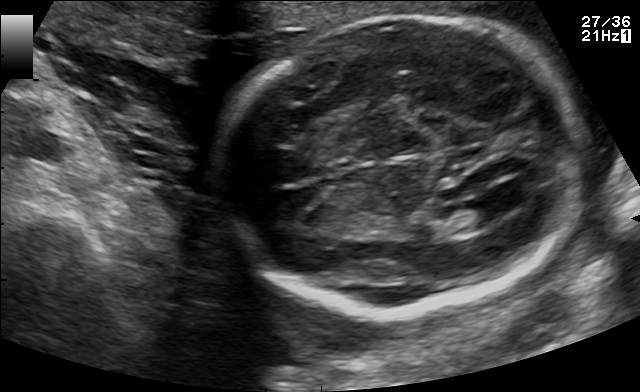
Fetal brain, trans-ventricular plane. Where is the cavum septum pellucidum?

CSP bounding box: [313,161,359,189]